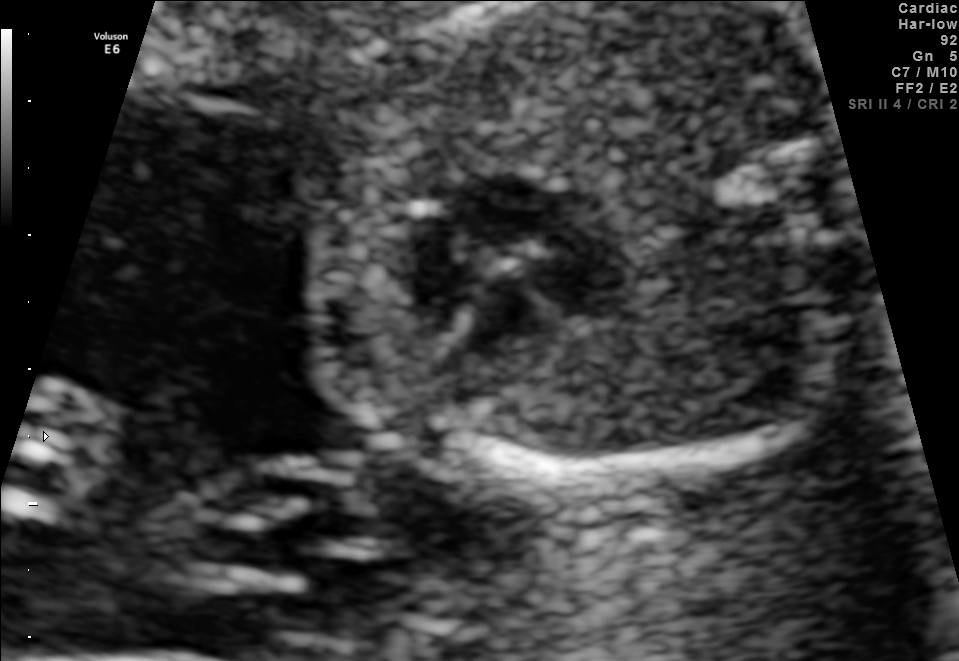
Classify this ultrasound image as one of these — fetal abdomen, fetal brain, fetal femur, fetal thorax, maternal cervix, or other. If it's fetal brain and one of the three standard brain planes (trans-thalamic, trans-cerebellum, trans-ventricular), name which.

Fetal thorax